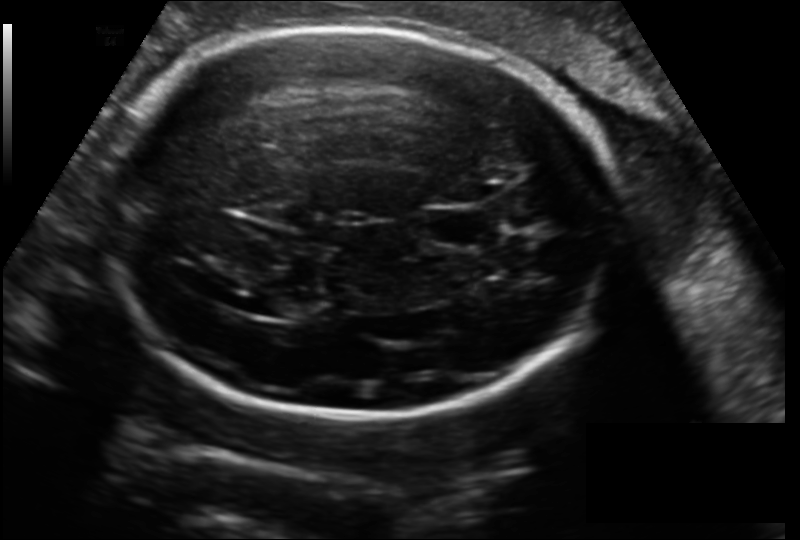
From this fetal ultrasound, estimate the head circumference (image width 142.1 mm).

Head circumference: 259.5 mm.